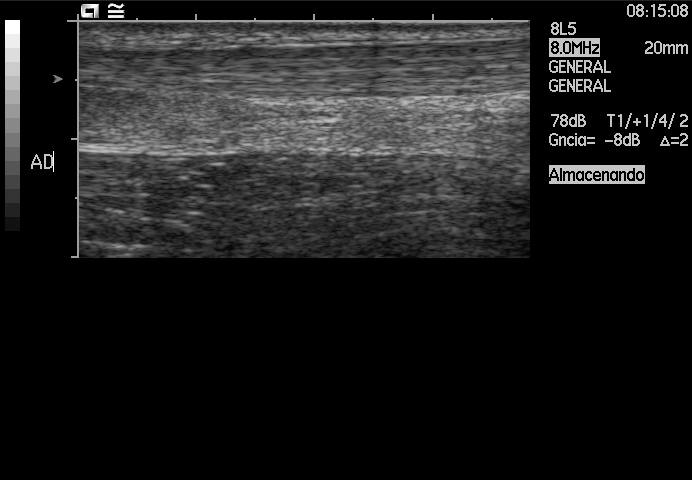
Identify the standard plane in this ultrasound image: fetal abdomen, fetal brain, fetal femur, fetal thorax, maternal cervix, or other. If it's fetal brain and one of the three standard brain planes (trans-thalamic, trans-cerebellum, trans-ventricular), name which.

Other